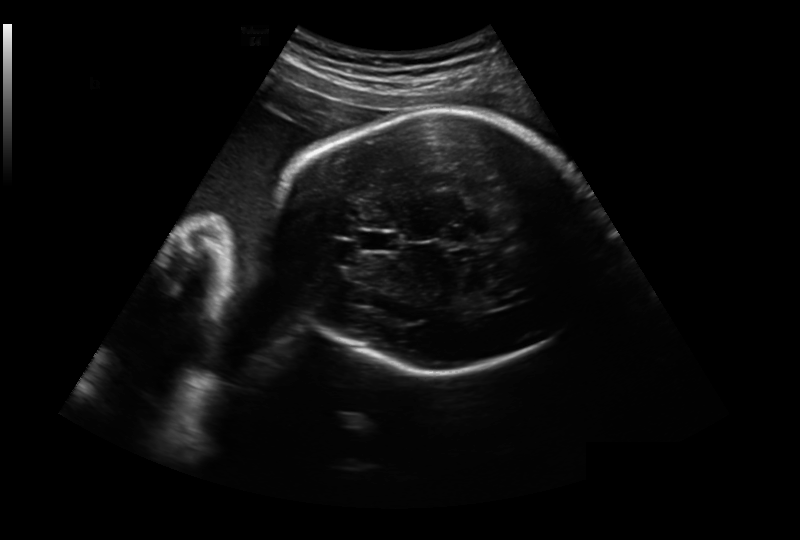
In this fetal head ultrasound, give the bounding box of the fetal head. Image width: 224.7 mm.

[274,110,602,373]